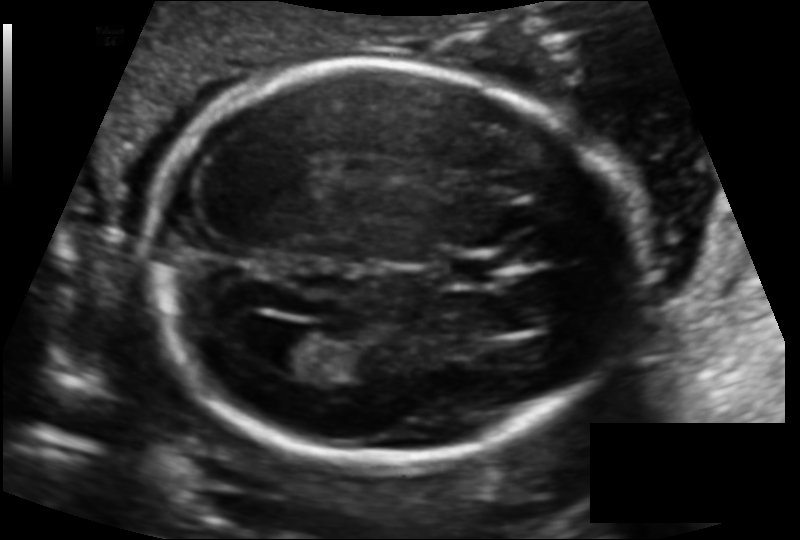
Fetal head ultrasound. Image width: 100.1 mm. Where is the cavum septum pellucidum?

CSP bounding box: [445,254,504,286]